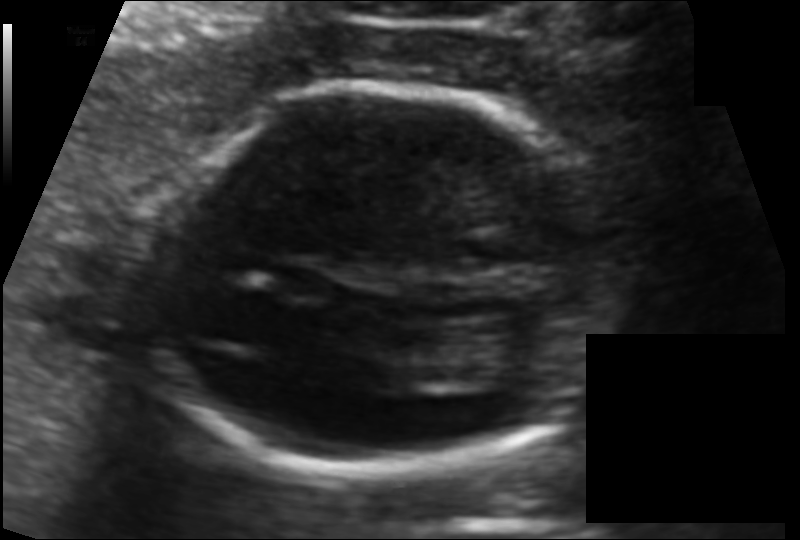
In this fetal head ultrasound, give bounding boxes for the head outline, cavum septum pellucidum (CSP), and lateral ventricle (LV), where visible. Image width: 80.1 mm.

Head: [143,86,612,474]